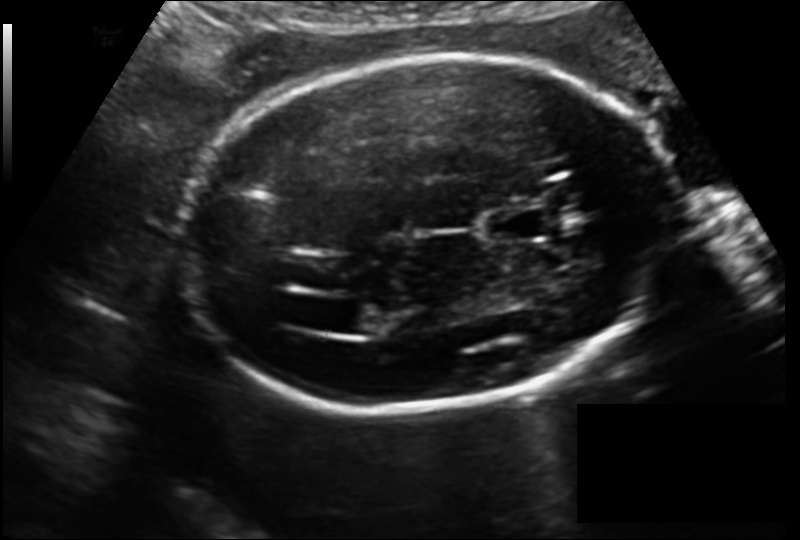
Fetal head ultrasound. Image width: 120.3 mm. Where is the lateral ventricle?

Lateral ventricle bounding box: [329,299,391,335]